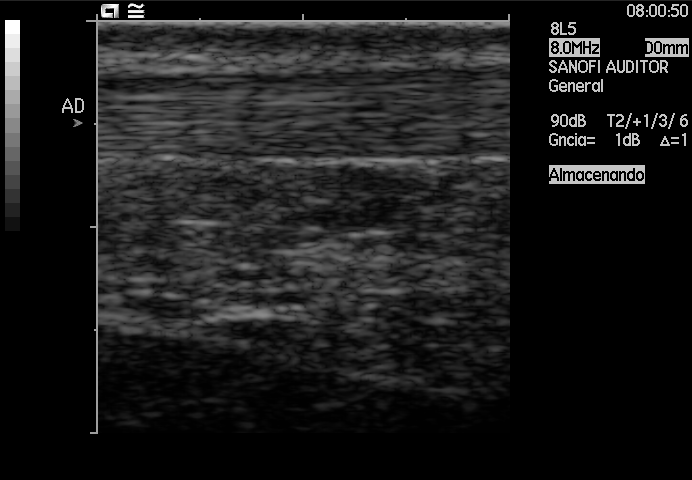
Classify this ultrasound image as one of these — fetal abdomen, fetal brain, fetal femur, fetal thorax, maternal cervix, or other. If it's fetal brain and one of the three standard brain planes (trans-thalamic, trans-cerebellum, trans-ventricular), name which.

Other